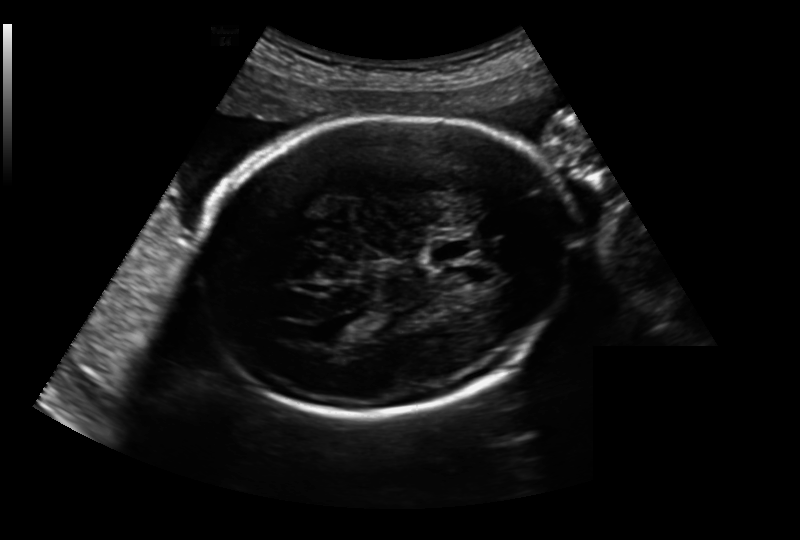
Fetal head ultrasound. Image width: 170.6 mm. Locate the fetal head.

Head: [193,117,576,413]